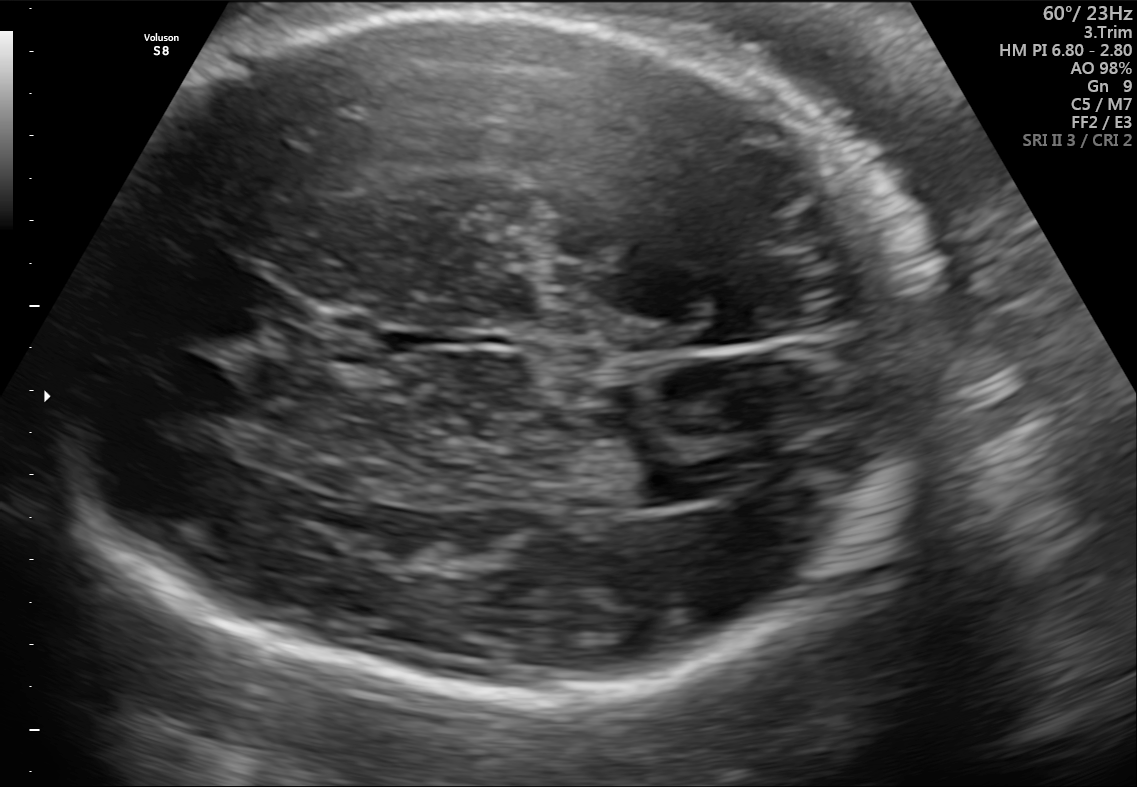
In this fetal brain, trans-ventricular plane, give the bounding box of the lateral ventricle.

[627,463,702,507]